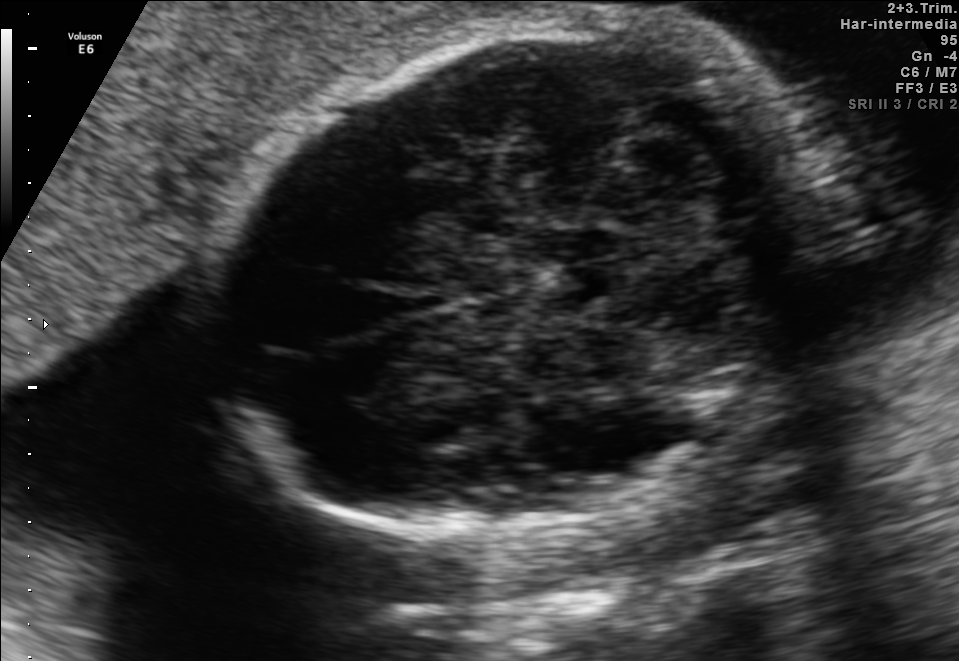
In this fetal brain, trans-cerebellum plane, give bounding boxes for the head outline, cavum septum pellucidum (CSP), and lateral ventricle (LV), where visible.

Head: [206,23,817,538]